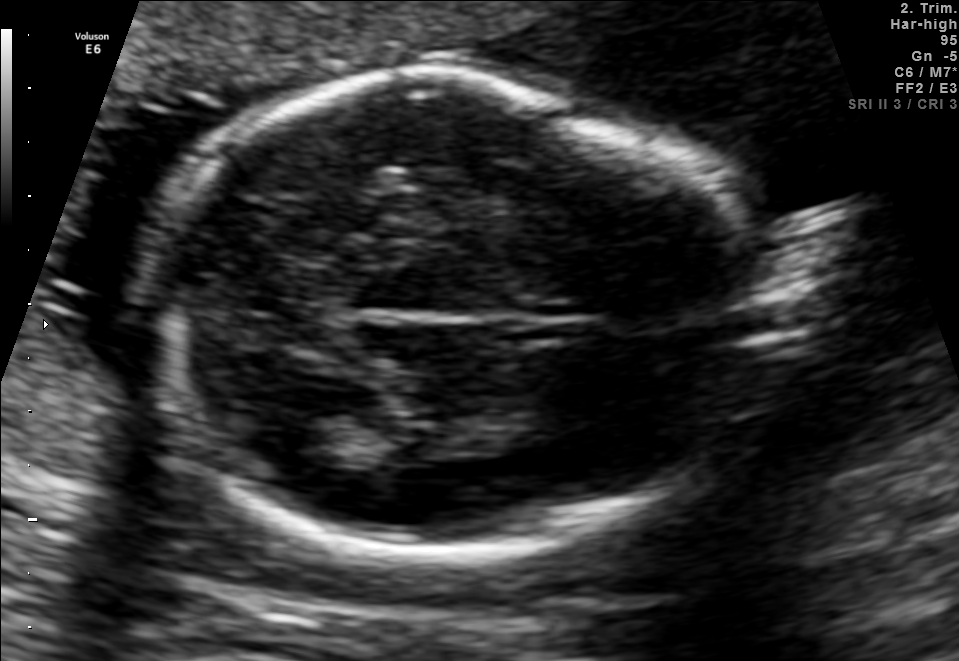
In this fetal brain, trans-thalamic plane, give the bounding box of the fetal head.

[149,72,754,547]